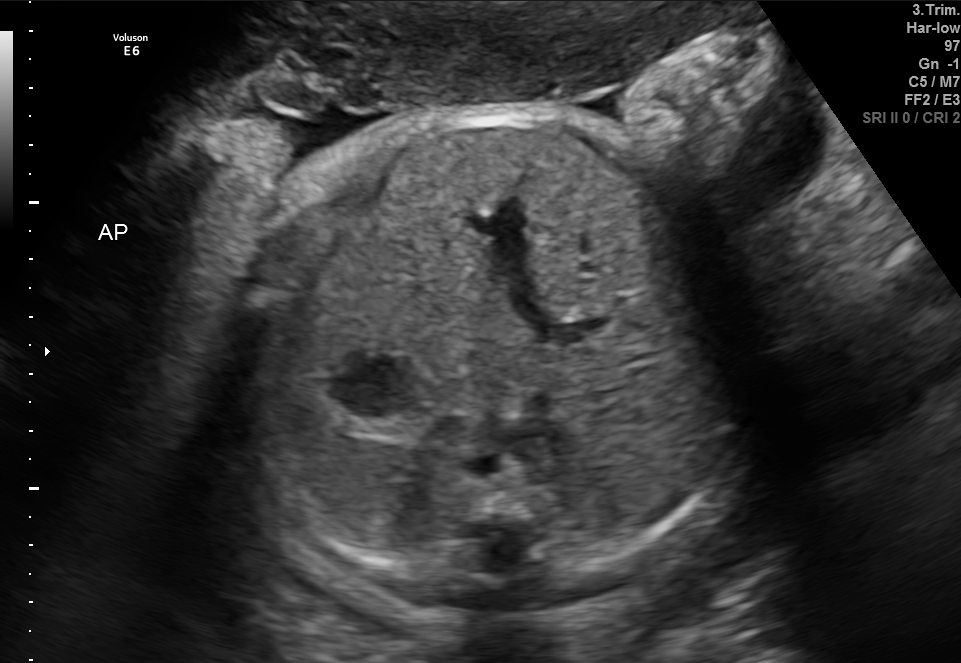
Which standard ultrasound plane is shown: fetal abdomen, fetal brain, fetal femur, fetal thorax, maternal cervix, or other? If it's fetal brain and one of the three standard brain planes (trans-thalamic, trans-cerebellum, trans-ventricular), name which.

Fetal abdomen